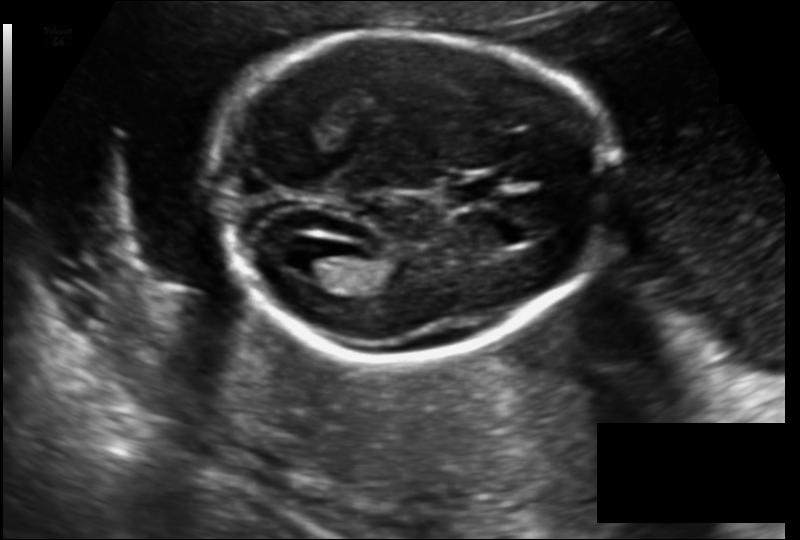
Fetal head ultrasound. Image width: 113.3 mm. Locate the fetal head and, if visible, the cavum septum pellucidum (CSP) and lateral ventricle (LV). Give bounding boxes as [x1,y1,x2,y2].

Head: [214,32,610,361]
CSP: [445,175,496,208]
Lateral ventricle: [281,238,347,289]